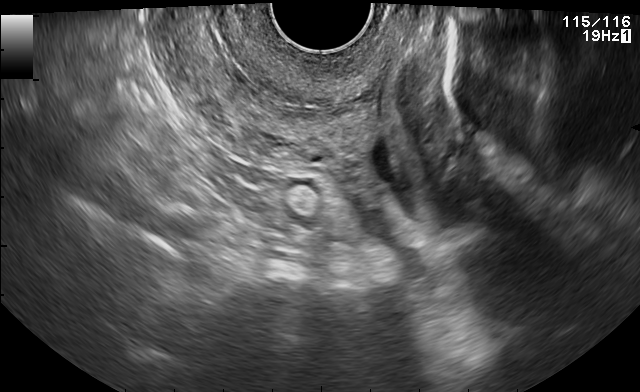
This is a 2D ultrasound frame. Does it show fetal abdomen, fetal brain, fetal femur, fetal thorax, maternal cervix, or other? If it's fetal brain and one of the three standard brain planes (trans-thalamic, trans-cerebellum, trans-ventricular), name which.

Maternal cervix